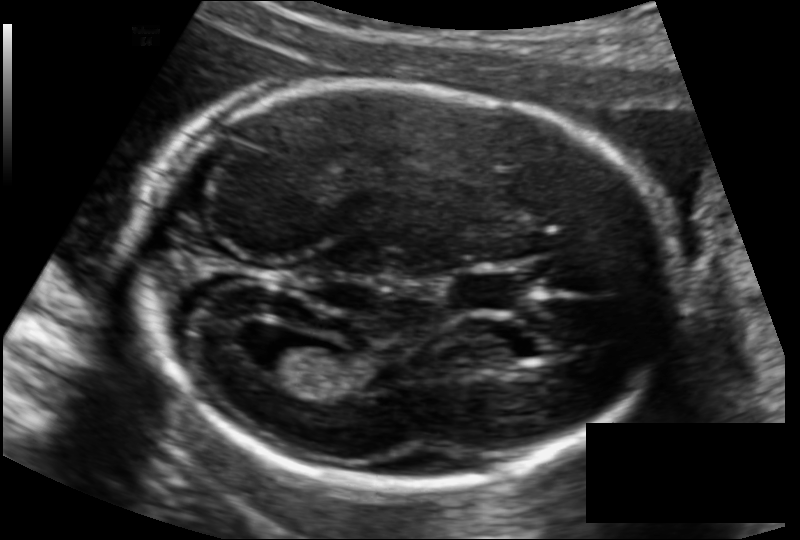
In this fetal head ultrasound, give bounding boxes for the head outline, cavum septum pellucidum (CSP), and lateral ventricle (LV), where visible. Image width: 97.7 mm.

Head: [138,87,669,484]
CSP: [453,273,520,311]
Lateral ventricle: [249,325,329,388]